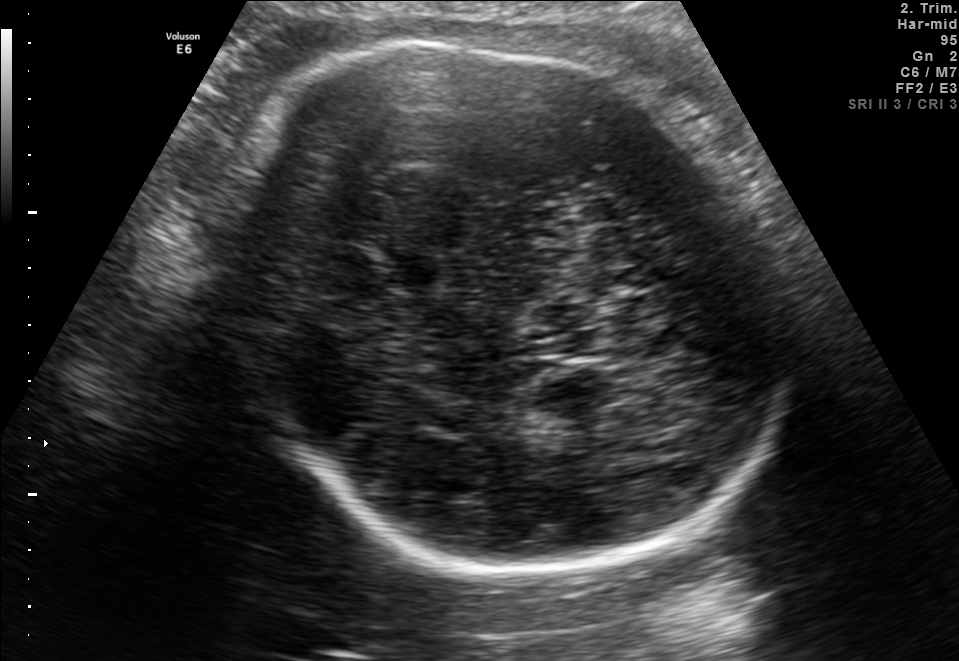
Fetal brain, trans-thalamic plane. Give [x1,y1,x2,y2] bounding boxes for each visible structure among: fetal head, CSP, LV.

Head: [219,31,778,576]
CSP: [370,242,450,296]